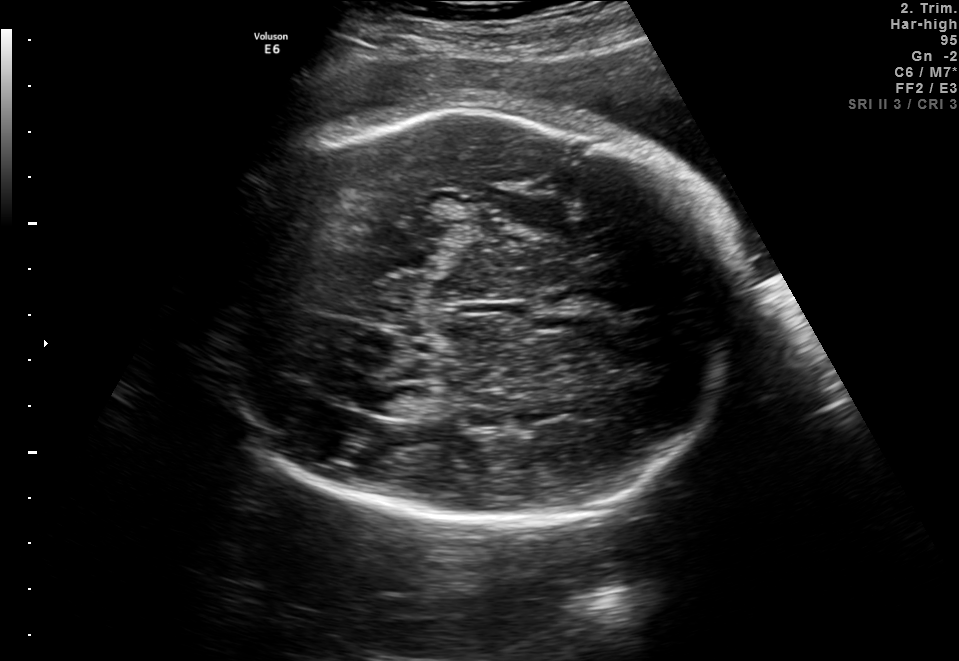
Which standard ultrasound plane is shown: fetal abdomen, fetal brain, fetal femur, fetal thorax, maternal cervix, or other? If it's fetal brain and one of the three standard brain planes (trans-thalamic, trans-cerebellum, trans-ventricular), name which.

Fetal brain (trans-thalamic plane)